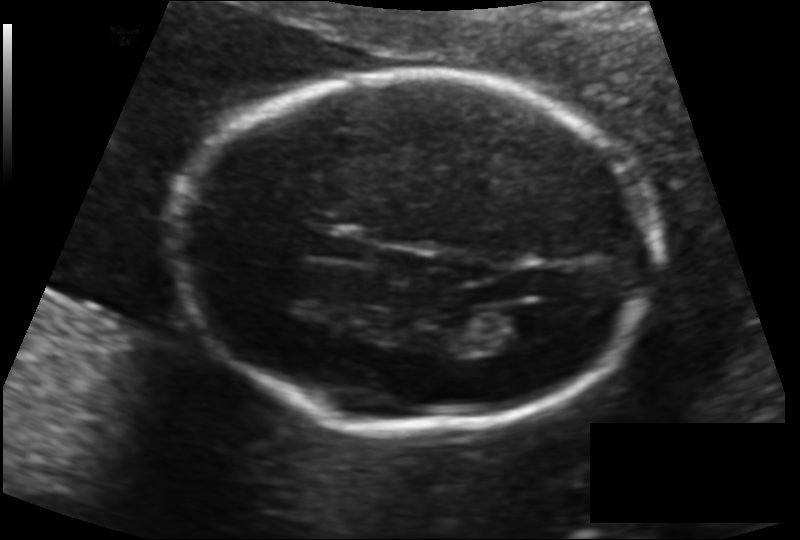
In this fetal head ultrasound, give bounding boxes for the head outline, cavum septum pellucidum (CSP), and lateral ventricle (LV), where visible. Image width: 107.4 mm.

Head: [182,71,658,428]
CSP: [306,226,367,265]
Lateral ventricle: [477,301,546,353]